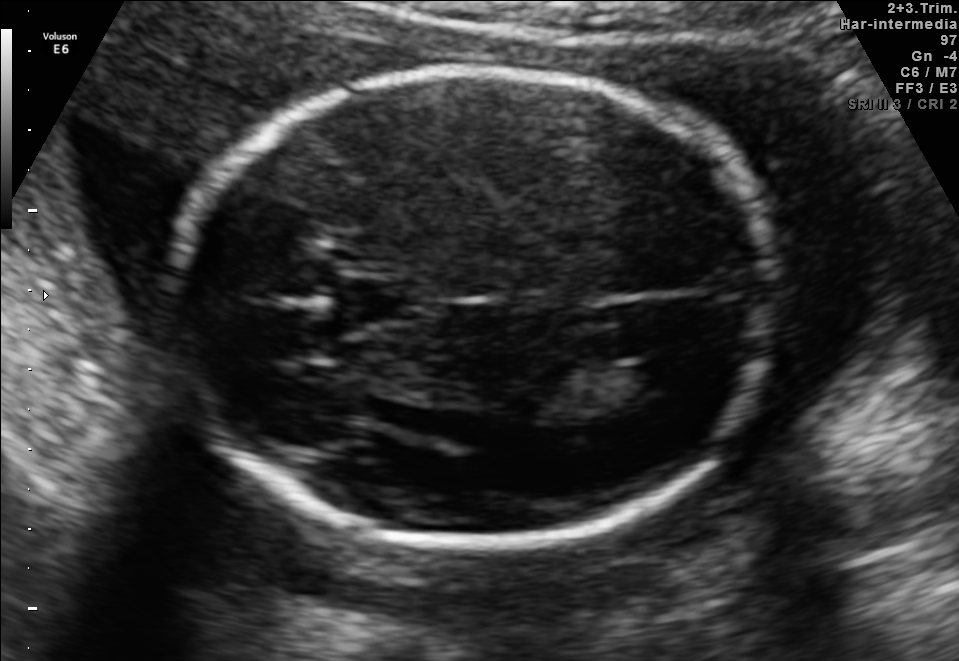
Fetal brain, trans-ventricular plane. Where is the lateral ventricle?

Lateral ventricle bounding box: [619,353,690,403]